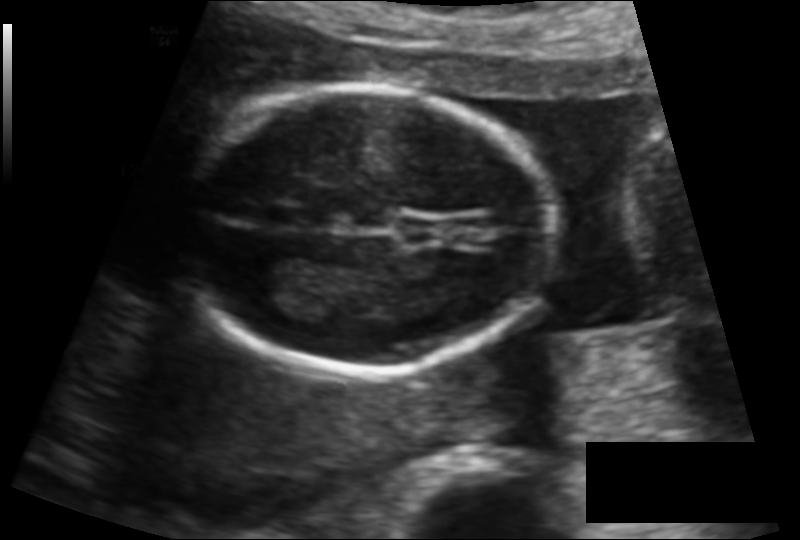
Fetal head ultrasound. Image width: 93.2 mm. Where is the fetal head?

Head bounding box: [176,87,551,372]